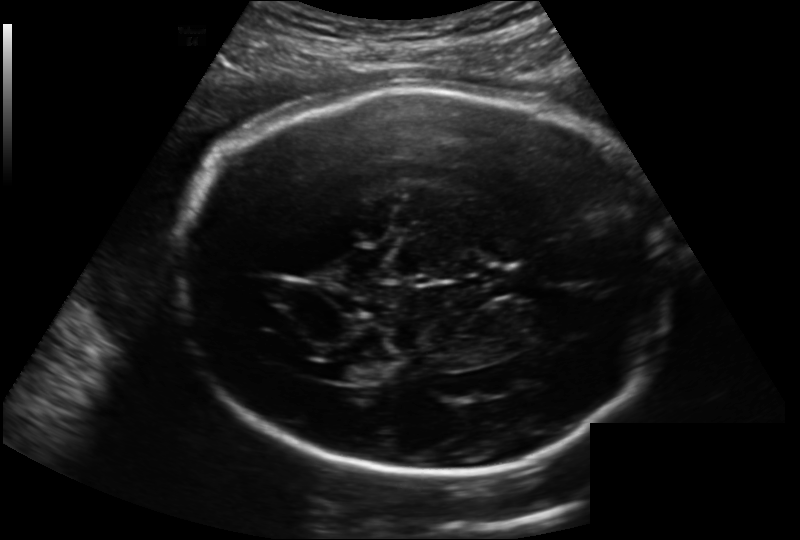
In this fetal head ultrasound, give the bounding box of the cavum septum pellucidum. Image width: 161.8 mm.

[479,258,540,302]